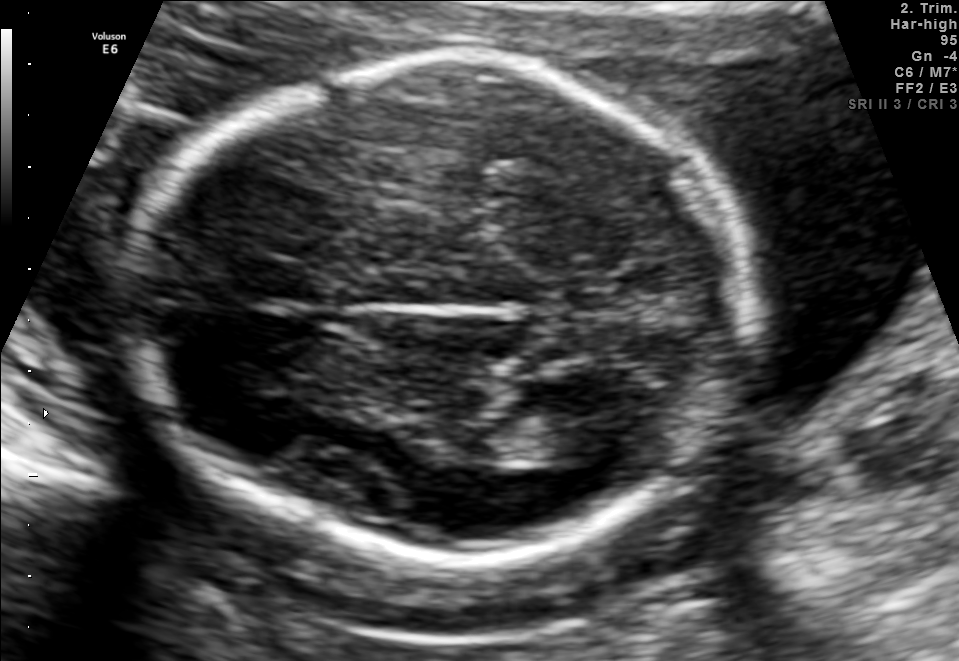
Fetal brain, trans-thalamic plane. Locate the fetal head.

Head: [126,64,757,561]